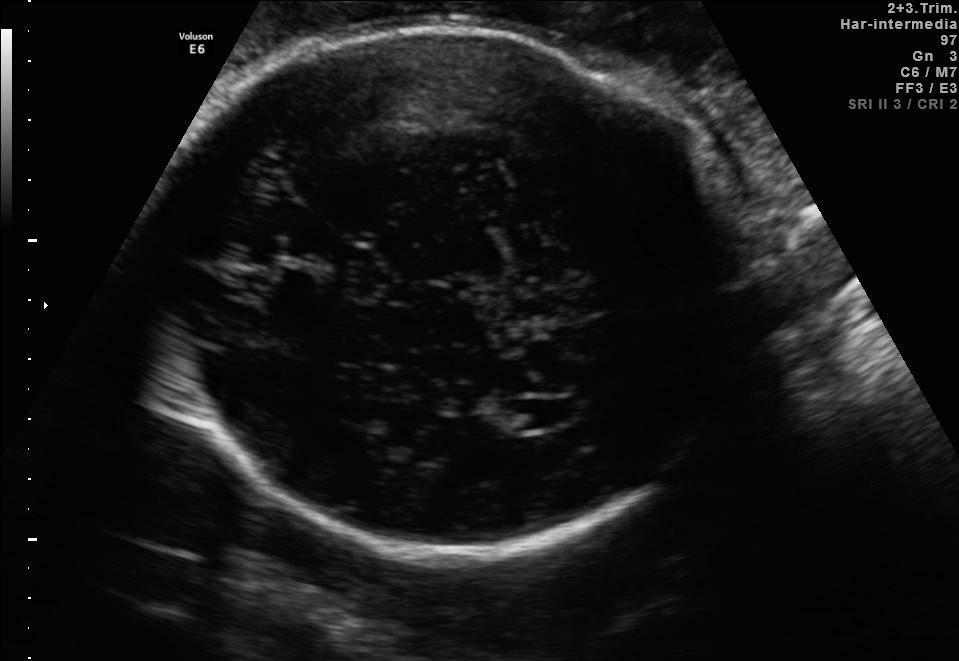
Fetal brain, trans-ventricular plane. Locate the lateral ventricle.

Lateral ventricle: [510,389,584,431]